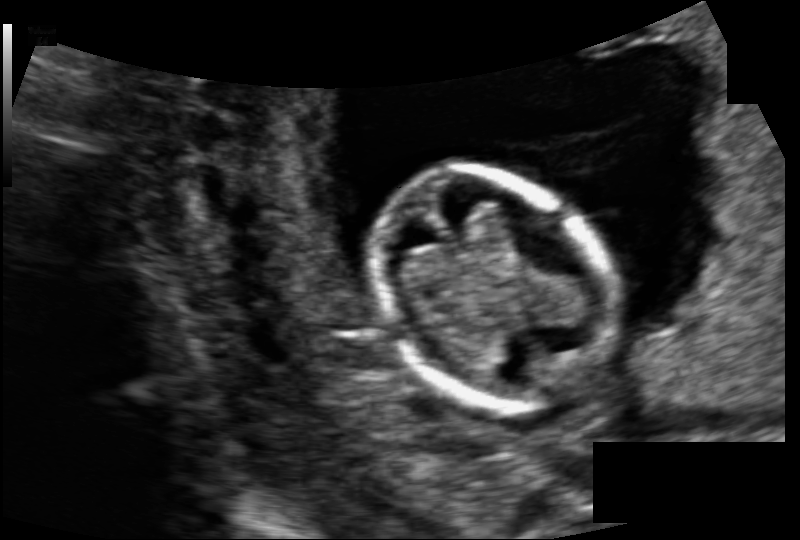
In this fetal head ultrasound, give the bounding box of the fetal head. Image width: 83.3 mm.

[373,167,607,410]